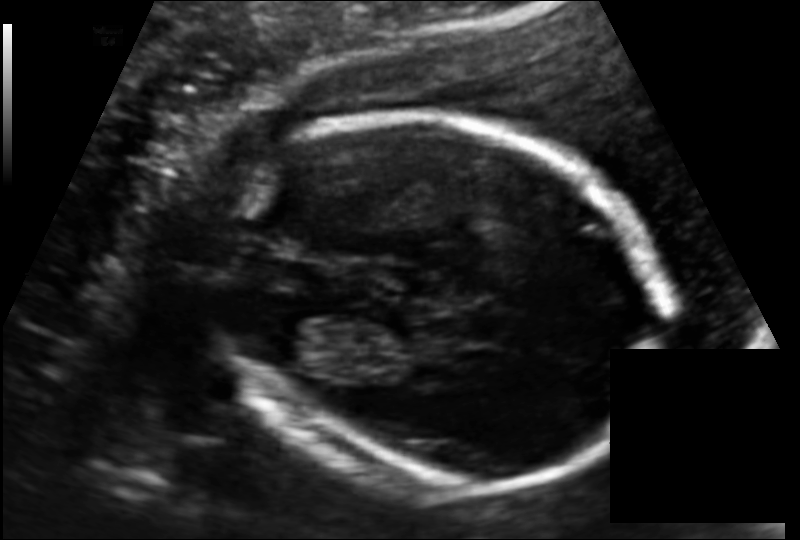
From this fetal ultrasound, estimate the head circumference (image width 103.9 mm).

Head circumference: 172.3 mm.